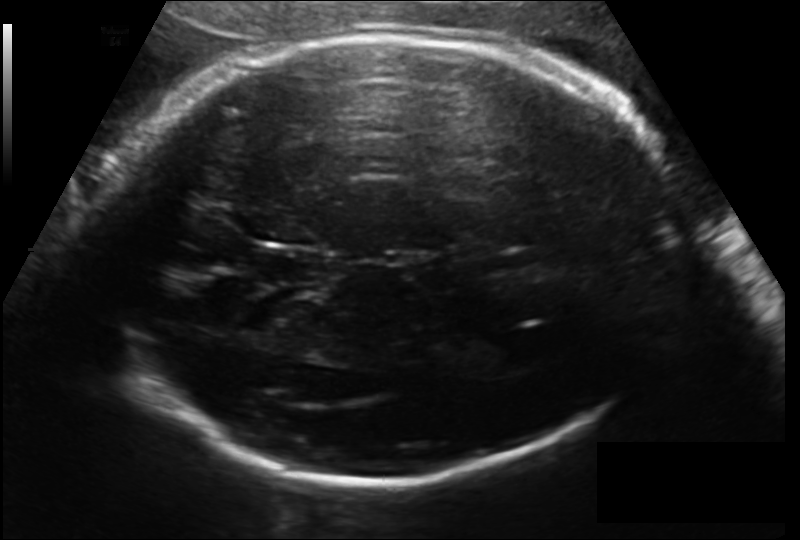
From this fetal ultrasound, estimate the head circumference (image width 136.7 mm).

Head circumference: 283.8 mm.